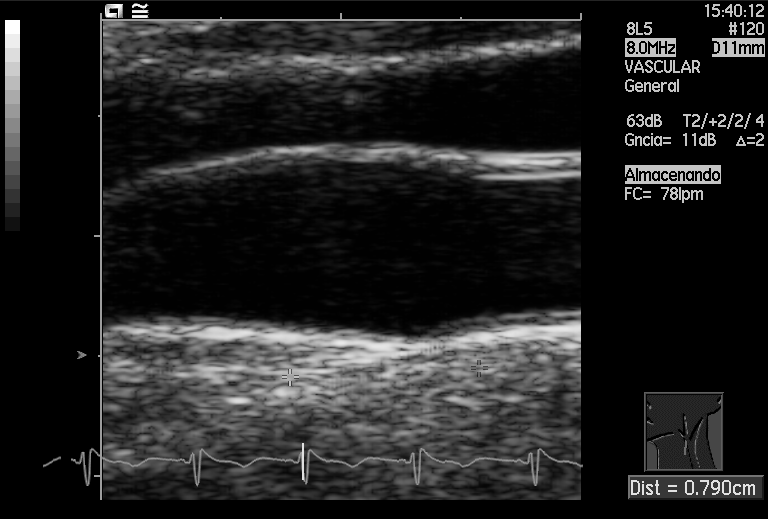
Identify the standard plane in this ultrasound image: fetal abdomen, fetal brain, fetal femur, fetal thorax, maternal cervix, or other. If it's fetal brain and one of the three standard brain planes (trans-thalamic, trans-cerebellum, trans-ventricular), name which.

Other